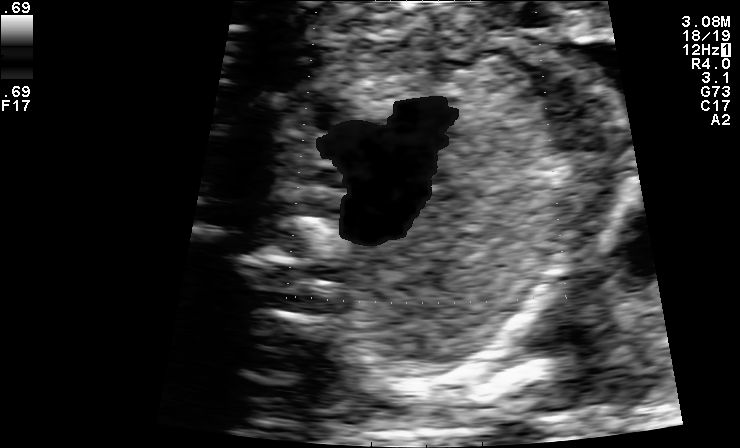
Classify this ultrasound image as one of these — fetal abdomen, fetal brain, fetal femur, fetal thorax, maternal cervix, or other. If it's fetal brain and one of the three standard brain planes (trans-thalamic, trans-cerebellum, trans-ventricular), name which.

Other